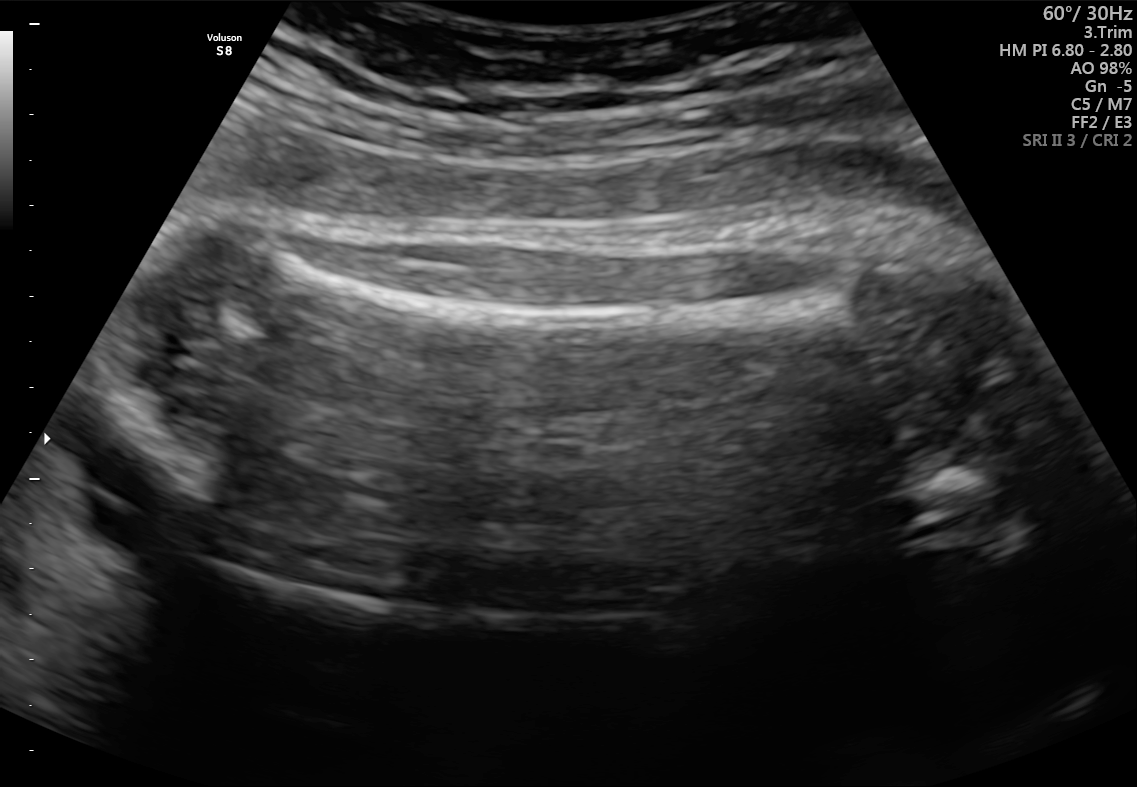
This is a 2D ultrasound frame. Does it show fetal abdomen, fetal brain, fetal femur, fetal thorax, maternal cervix, or other? If it's fetal brain and one of the three standard brain planes (trans-thalamic, trans-cerebellum, trans-ventricular), name which.

Fetal femur